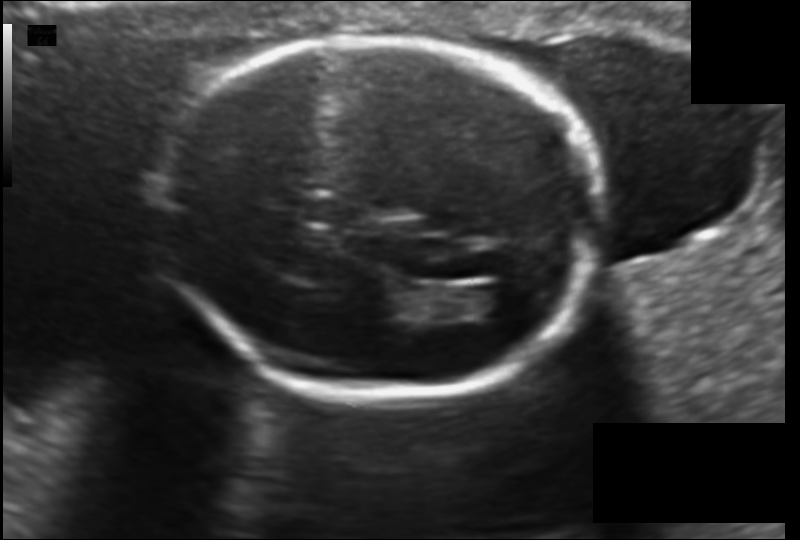
Fetal head ultrasound. Image width: 104.2 mm. Where is the cavum septum pellucidum?

CSP bounding box: [298,189,350,228]